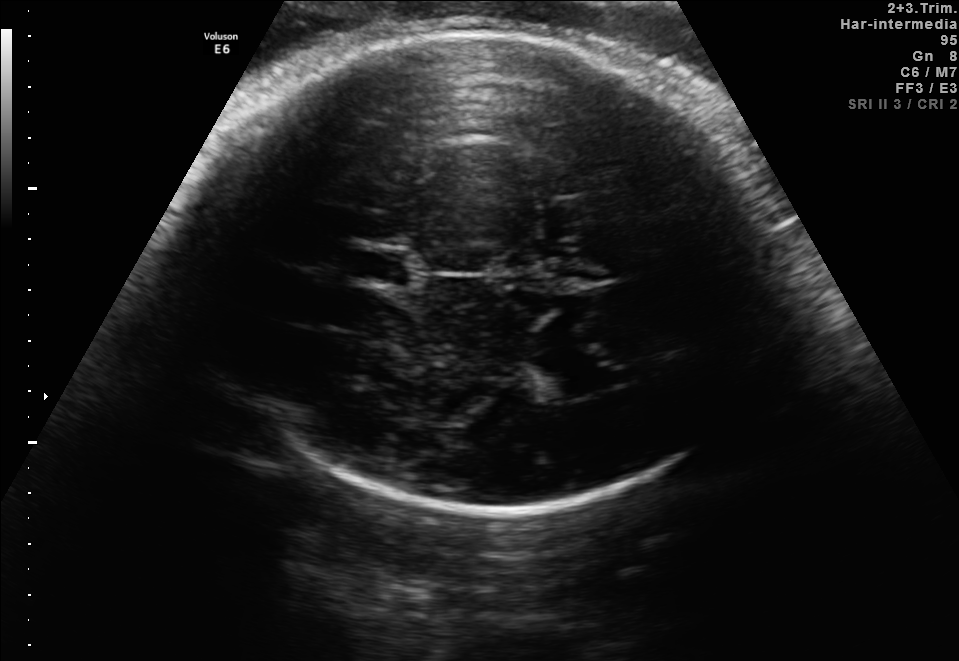
Fetal brain, trans-thalamic plane. Where is the fetal head?

Head bounding box: [179,32,782,513]